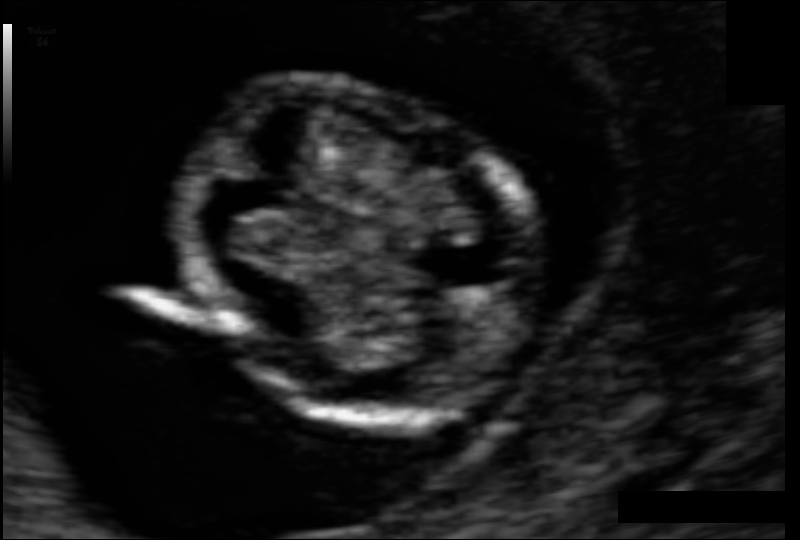
Fetal head ultrasound. Image width: 47.3 mm. Locate the fetal head.

Head: [174,83,541,419]